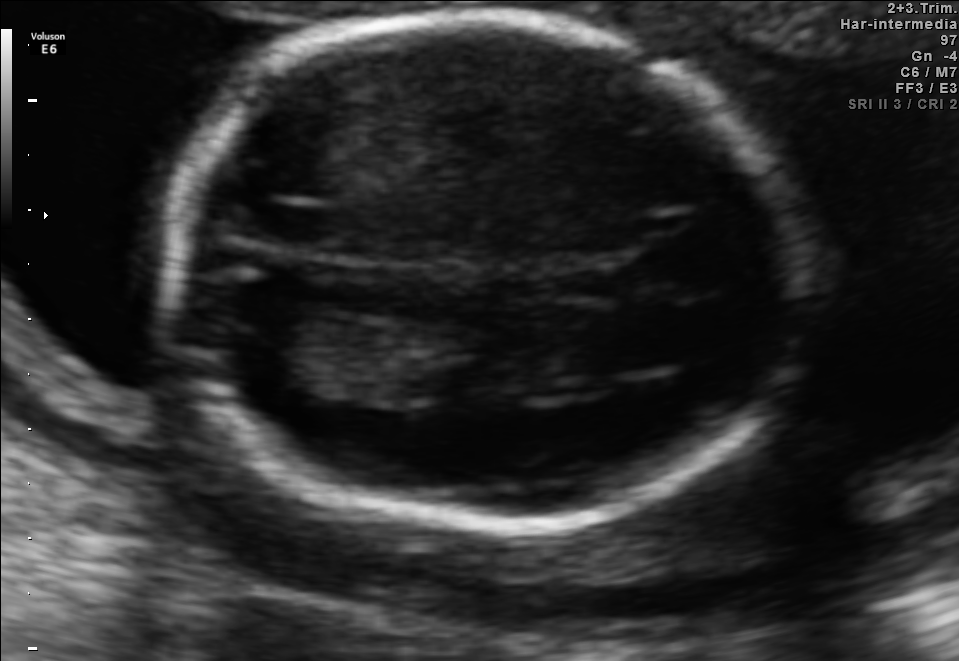
In this fetal brain, trans-thalamic plane, give bounding boxes for the head outline, cavum septum pellucidum (CSP), and lateral ventricle (LV), where visible.

Head: [169,16,808,531]